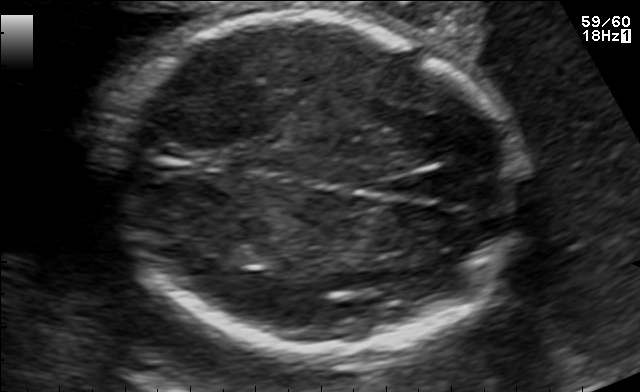
In this fetal brain, trans-thalamic plane, give the bounding box of the fetal head.

[105,14,523,352]